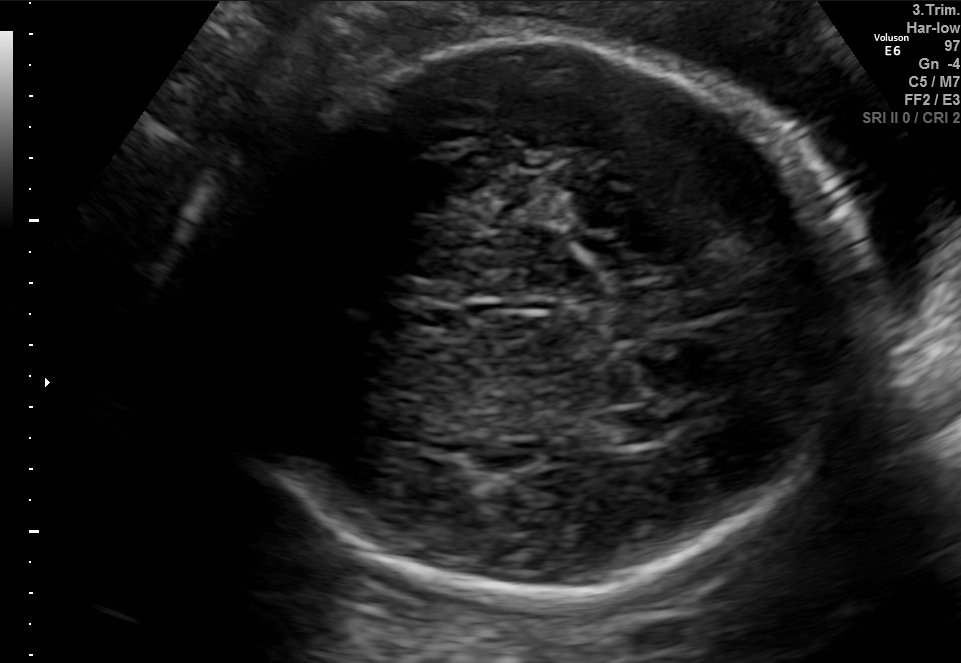
Fetal brain, trans-thalamic plane. Locate the cavum septum pellucidum.

CSP: [404,306,468,330]